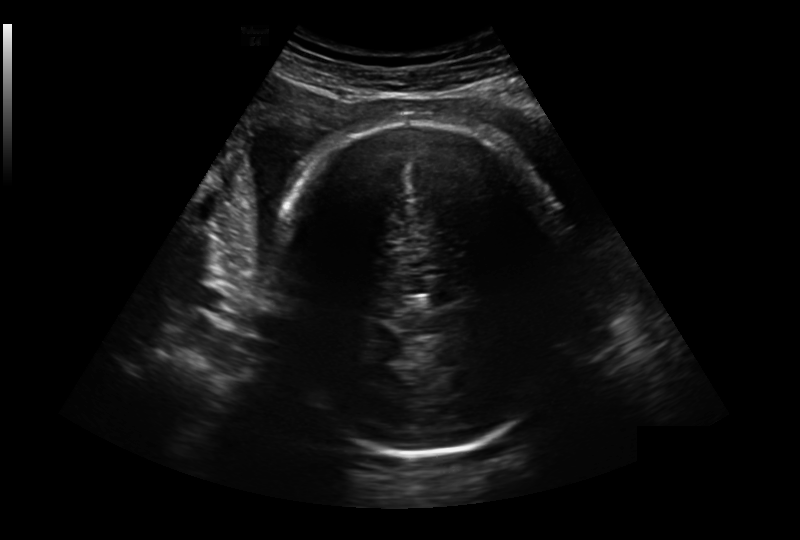
Fetal head ultrasound. Image width: 225.0 mm. Where is the fetal head?

Head bounding box: [274,122,564,454]